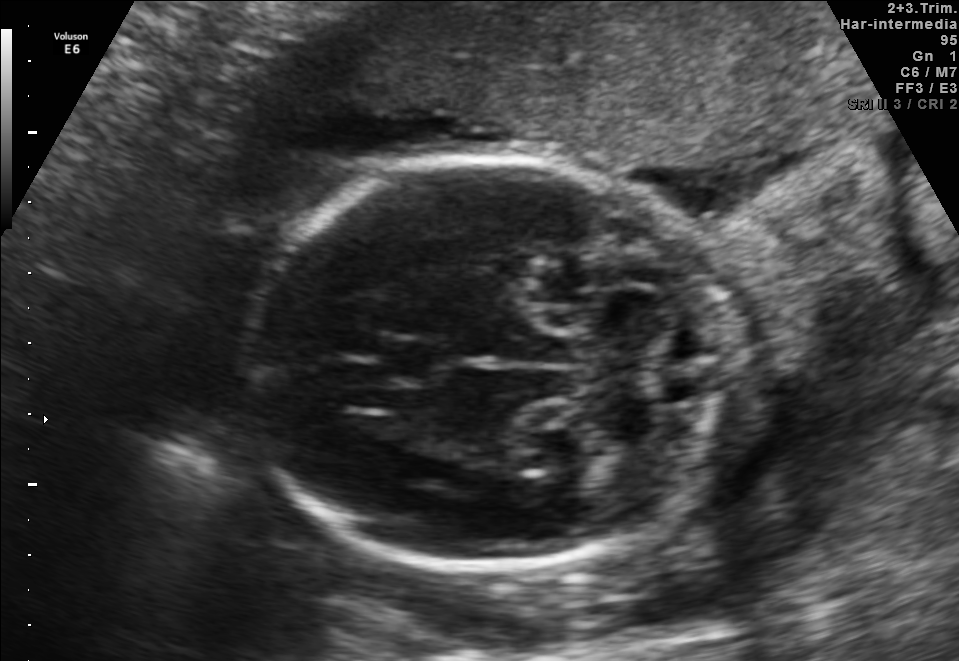
Classify this ultrasound image as one of these — fetal abdomen, fetal brain, fetal femur, fetal thorax, maternal cervix, or other. If it's fetal brain and one of the three standard brain planes (trans-thalamic, trans-cerebellum, trans-ventricular), name which.

Fetal brain (trans-cerebellum plane)